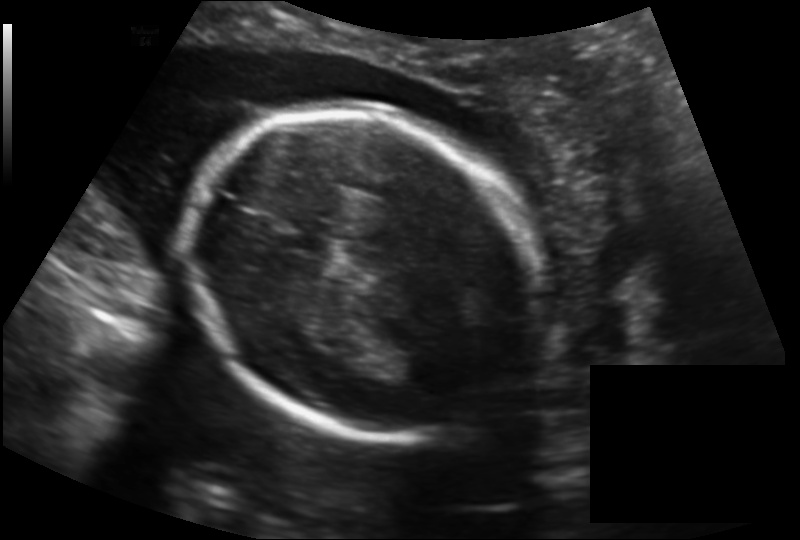
In this fetal head ultrasound, give bounding boxes for the head outline, cavum septum pellucidum (CSP), and lateral ventricle (LV), where visible. Image width: 131.3 mm.

Head: [189,106,537,440]